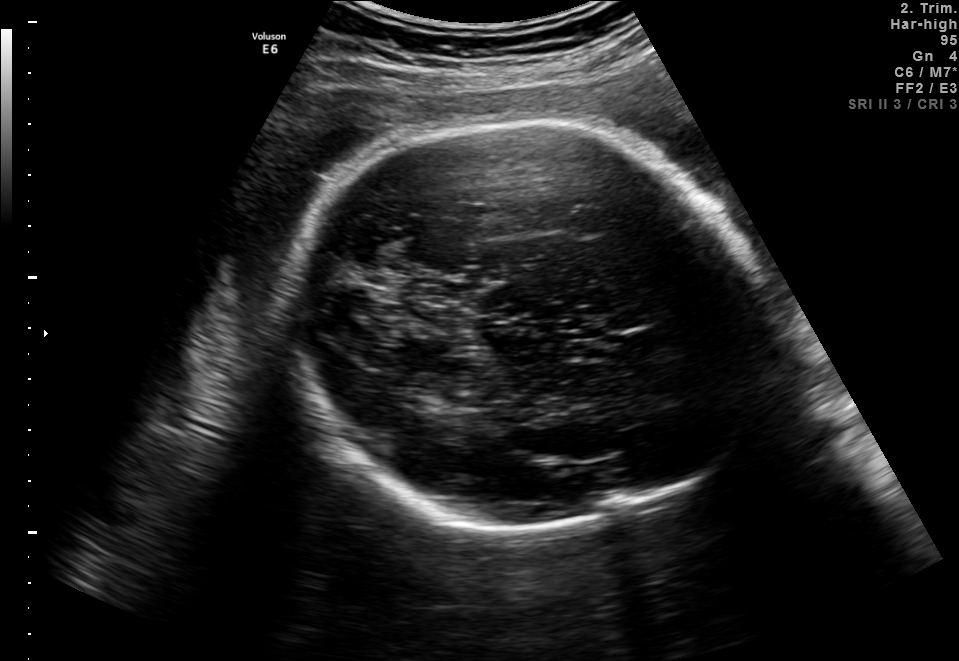
Fetal brain, trans-thalamic plane. Locate the fetal head.

Head: [292,116,763,533]